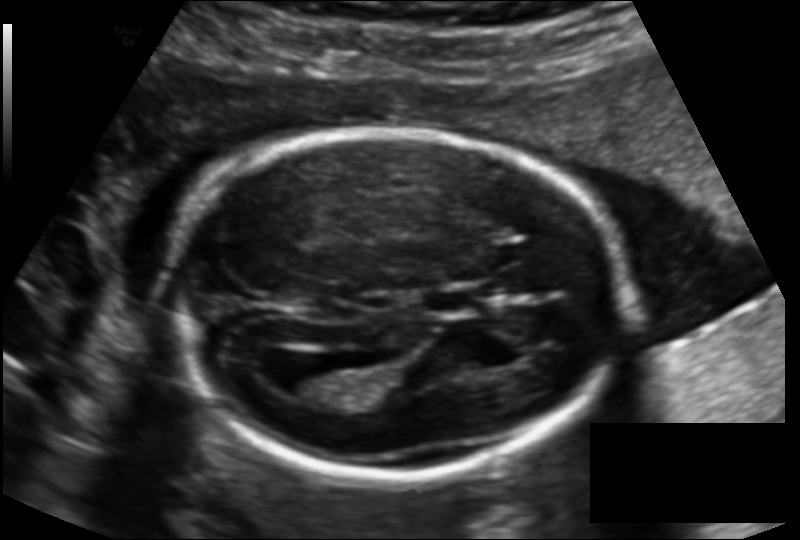
Fetal head ultrasound. Image width: 109.0 mm. Locate the lateral ventricle.

Lateral ventricle: [279,354,353,405]